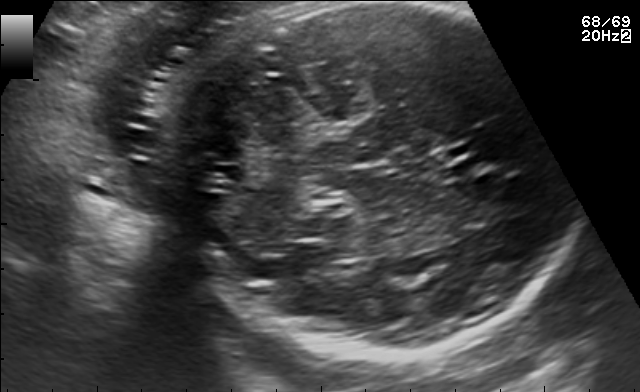
Fetal brain, trans-cerebellum plane. Locate the fetal head and, if visible, the cavum septum pellucidum (CSP) and lateral ventricle (LV). Give bounding boxes as [x1,y1,x2,y2].

Head: [151,7,563,358]